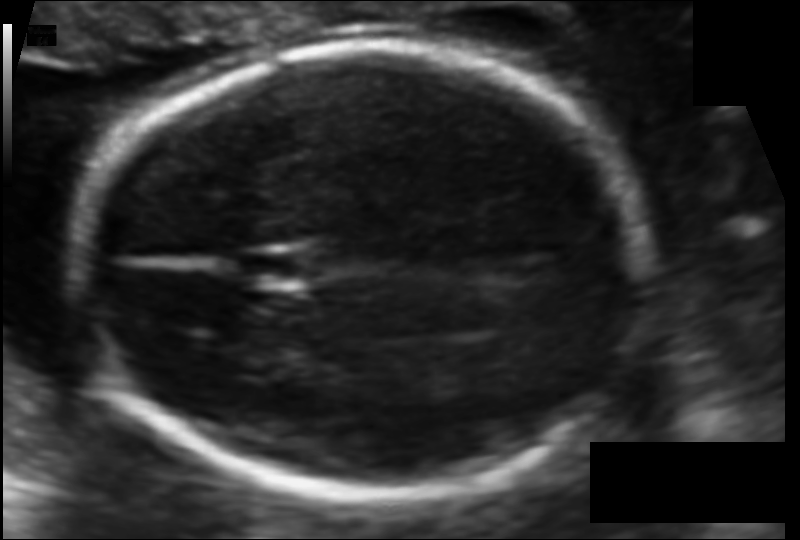
Fetal head ultrasound. Image width: 84.8 mm. Locate the cavum septum pellucidum.

CSP: [235,248,308,290]